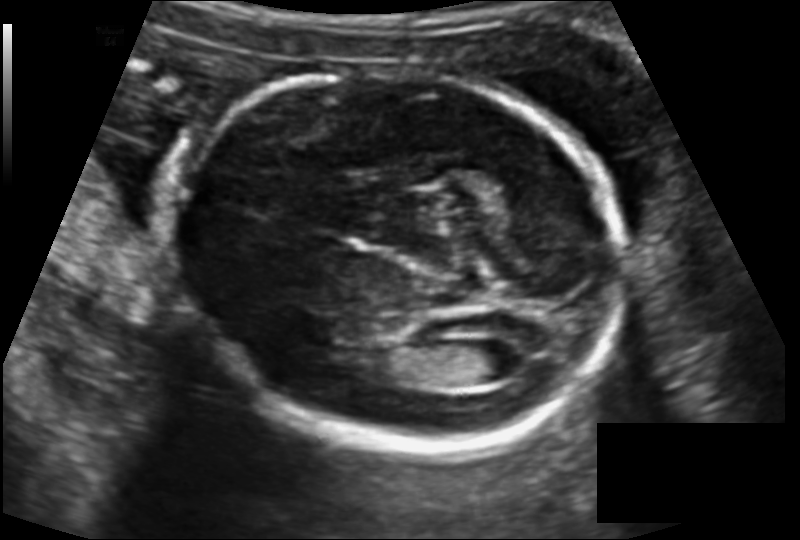
Fetal head ultrasound. Image width: 103.4 mm. Where is the fetal head?

Head bounding box: [168,72,632,450]